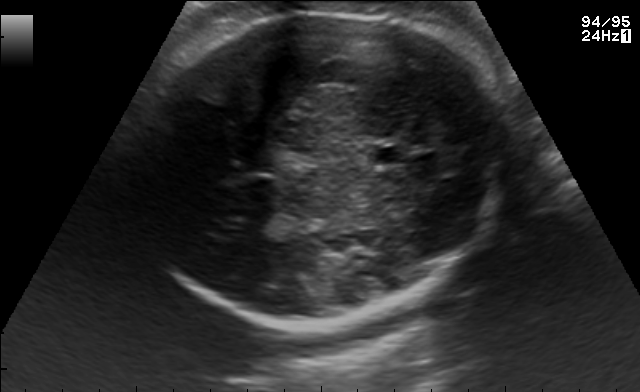
Fetal brain, trans-thalamic plane. Give [x1,y1,x2,y2] bounding boxes for each visible structure among: fetal head, CSP, LV.

Head: [133,11,507,323]
CSP: [369,145,404,166]